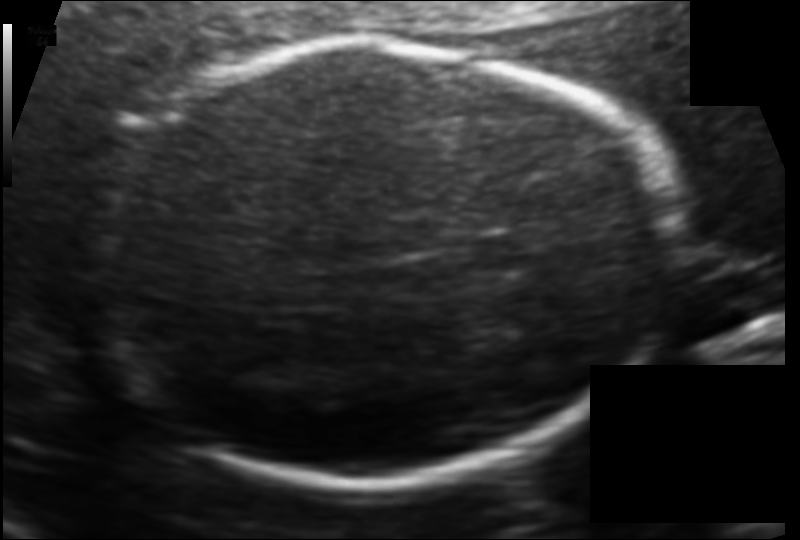
Fetal head ultrasound. Image width: 91.1 mm. Give [x1,y1,x2,y2] bounding boxes for each visible structure among: fetal head, CSP, LV.

Head: [86,42,677,480]